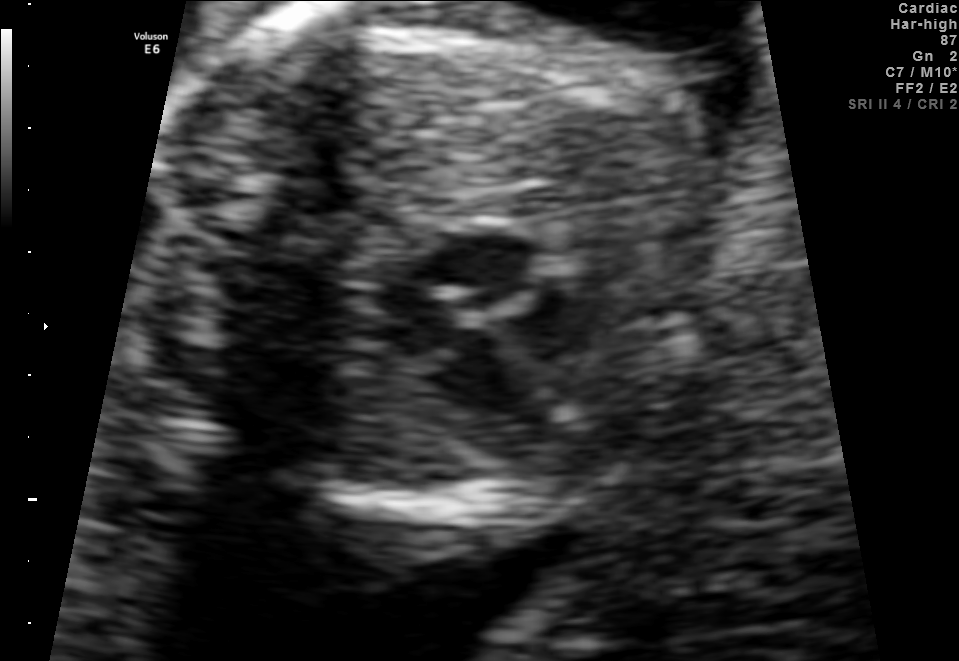
Classify this ultrasound image as one of these — fetal abdomen, fetal brain, fetal femur, fetal thorax, maternal cervix, or other. If it's fetal brain and one of the three standard brain planes (trans-thalamic, trans-cerebellum, trans-ventricular), name which.

Fetal thorax